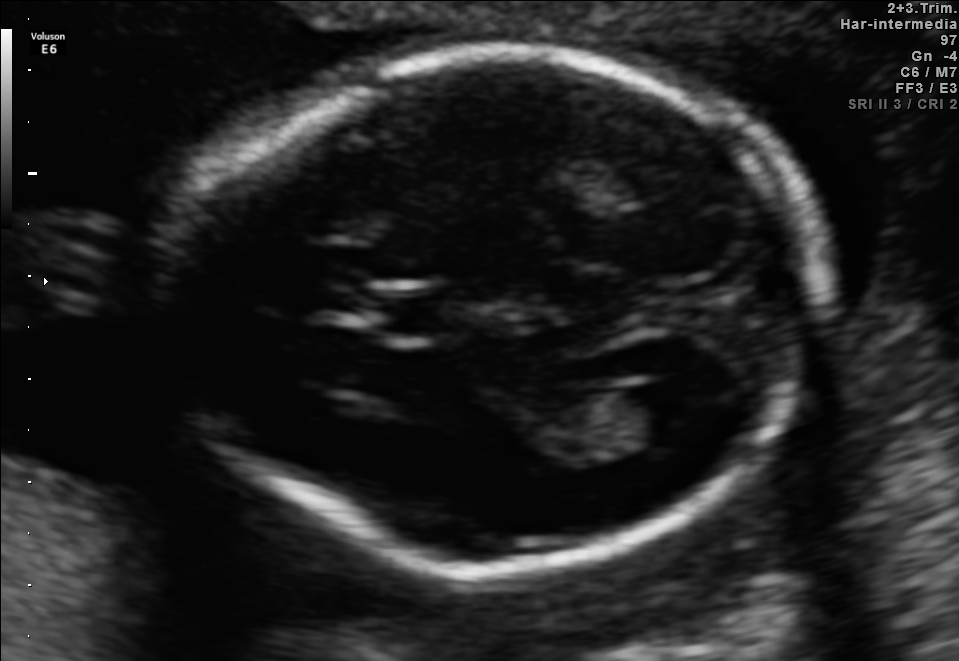
Fetal brain, trans-ventricular plane. Locate the cavum septum pellucidum.

CSP: [363,297,442,336]